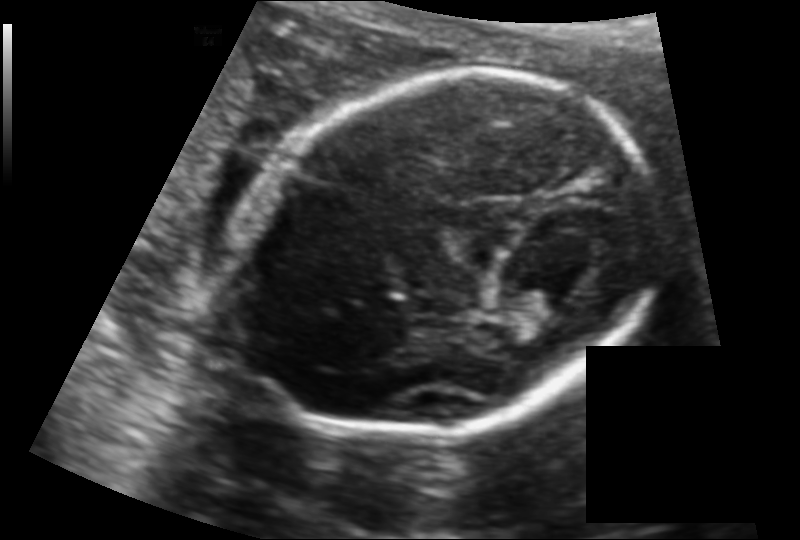
From this fetal ultrasound, estimate the head circumference (image width 103.7 mm).

Head circumference: 167.7 mm.